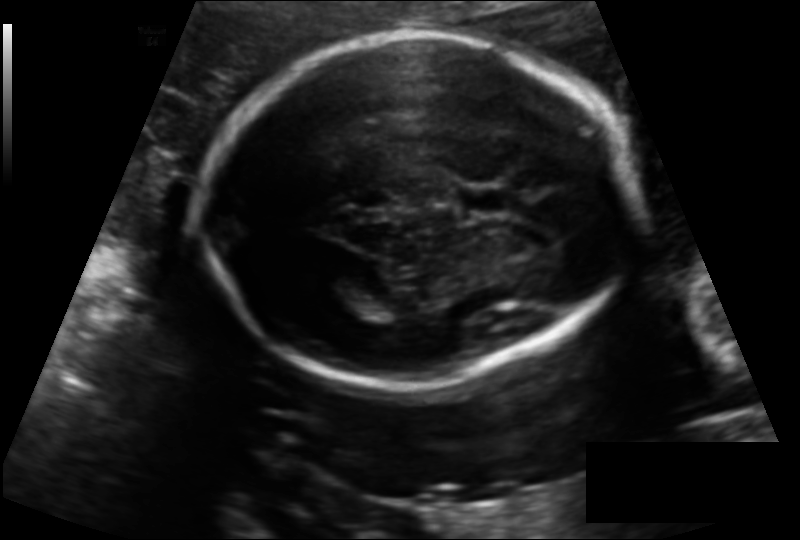
In this fetal head ultrasound, give the bounding box of the cavum septum pellucidum. Image width: 111.5 mm.

[456,183,514,218]